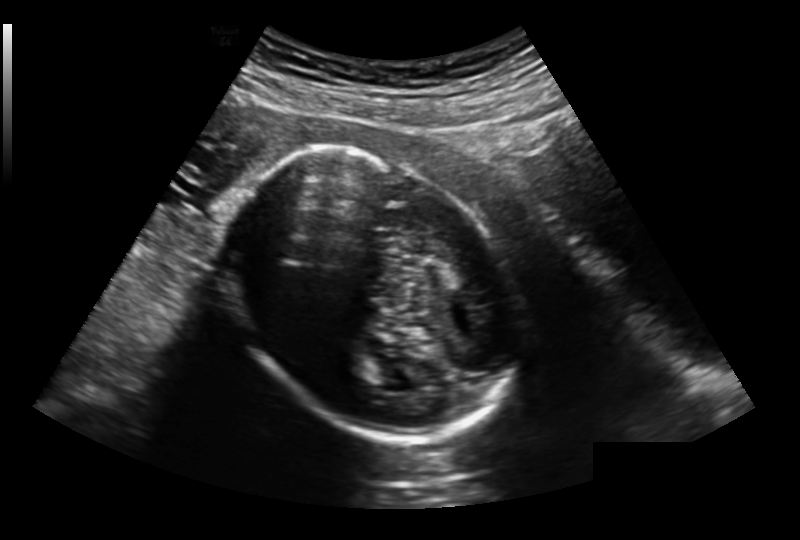
Estimate the fetal head circumference from this 2D ultrasound. Image width: 170.5 mm.

Head circumference: 201.9 mm.